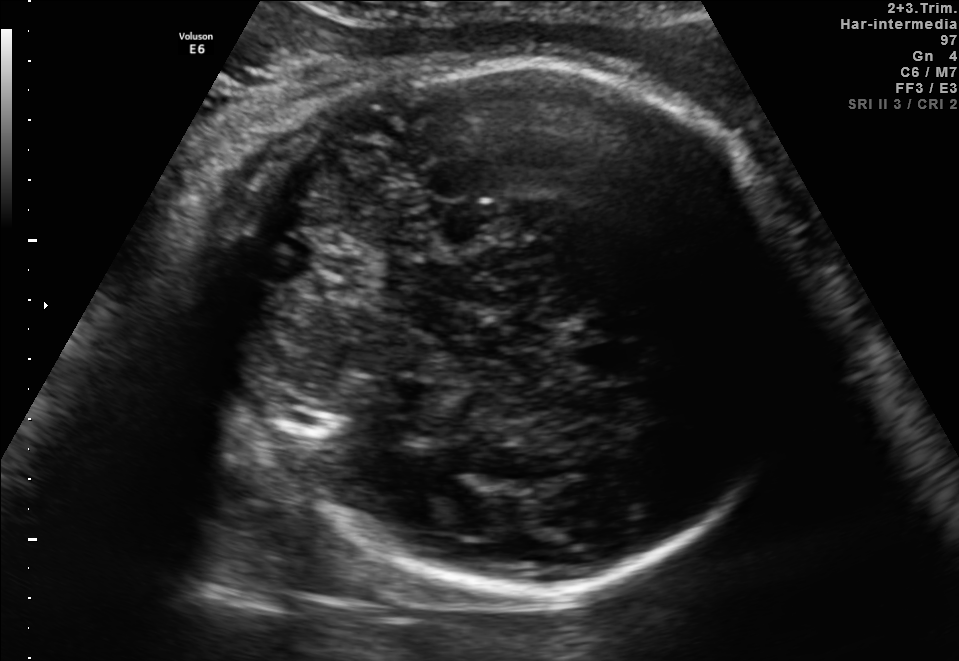
Fetal brain, trans-thalamic plane. Give [x1,y1,x2,y2] bounding boxes for each visible structure among: fetal head, CSP, LV.

Head: [255,54,798,605]